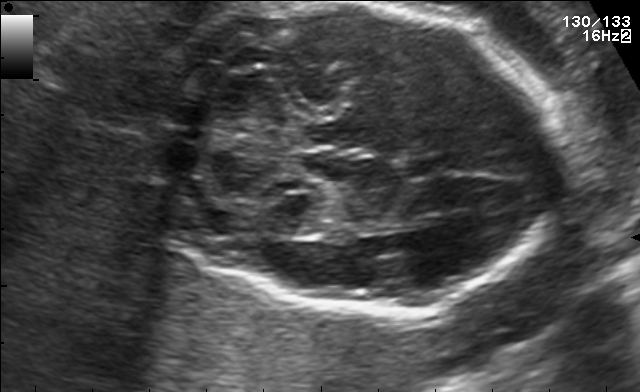
In this fetal brain, trans-cerebellum plane, give the bounding box of the fetal head.

[150,4,561,315]